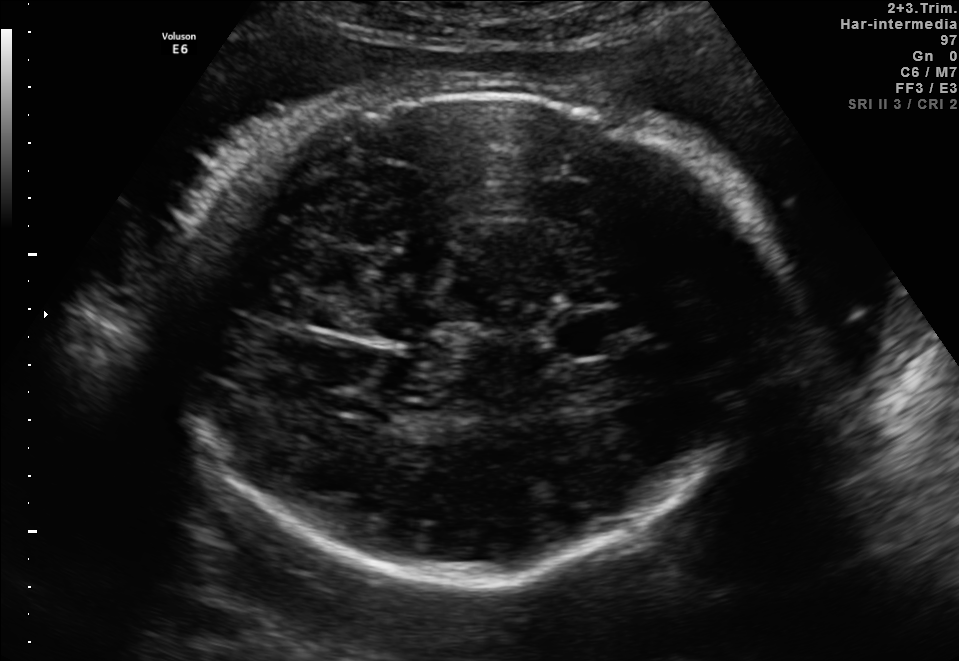
Identify the standard plane in this ultrasound image: fetal abdomen, fetal brain, fetal femur, fetal thorax, maternal cervix, or other. If it's fetal brain and one of the three standard brain planes (trans-thalamic, trans-cerebellum, trans-ventricular), name which.

Fetal brain (trans-thalamic plane)